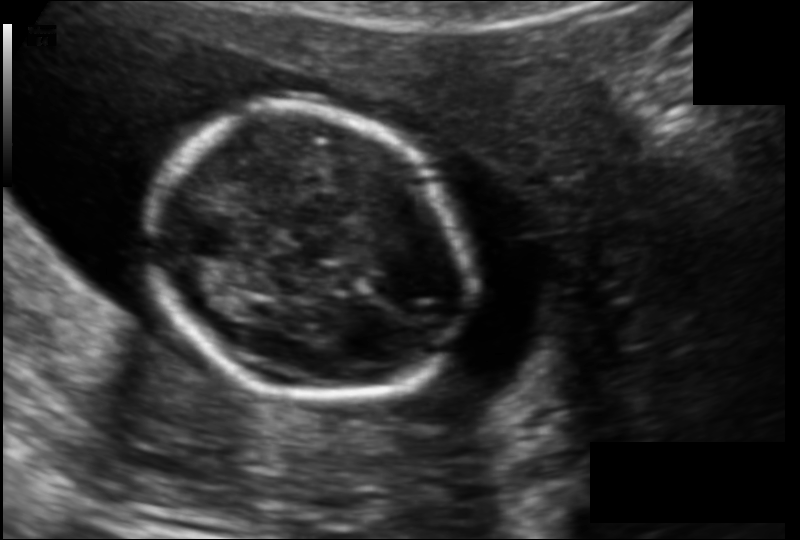
From this fetal ultrasound, estimate the head circumference (image width 98.4 mm).

Head circumference: 122.9 mm.